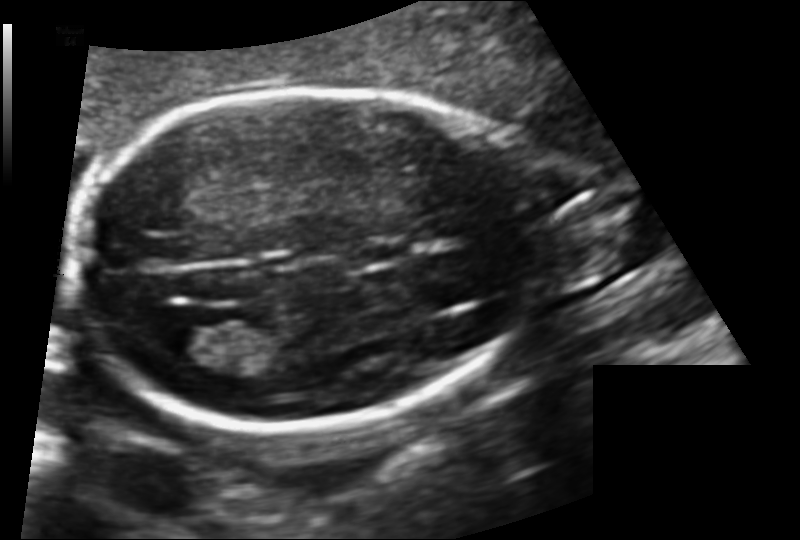
Fetal head ultrasound. Image width: 102.4 mm. Where is the fetal head?

Head bounding box: [80,90,545,427]